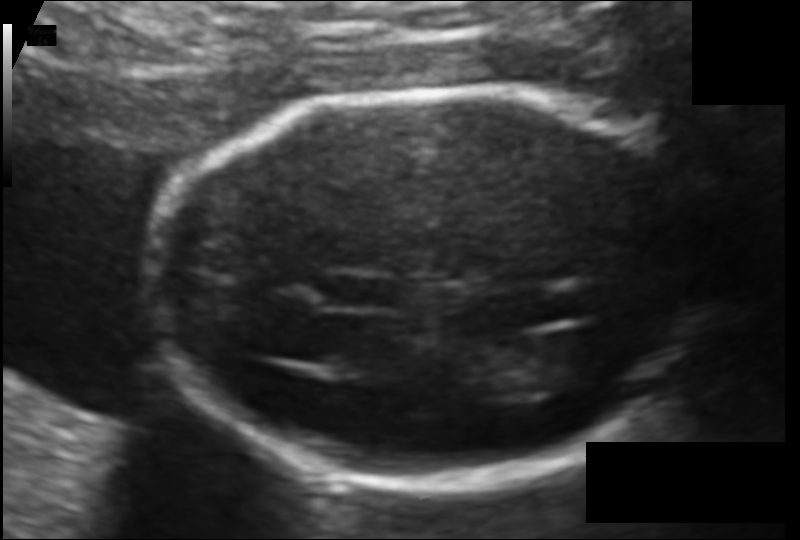
Fetal head ultrasound. Image width: 82.4 mm. Where is the fetal head?

Head bounding box: [157,92,685,482]